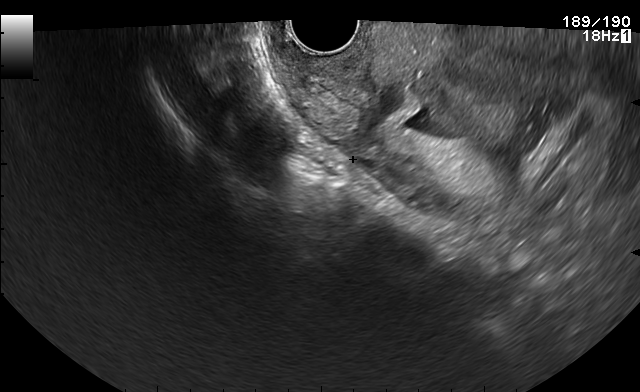
Which standard ultrasound plane is shown: fetal abdomen, fetal brain, fetal femur, fetal thorax, maternal cervix, or other? If it's fetal brain and one of the three standard brain planes (trans-thalamic, trans-cerebellum, trans-ventricular), name which.

Maternal cervix